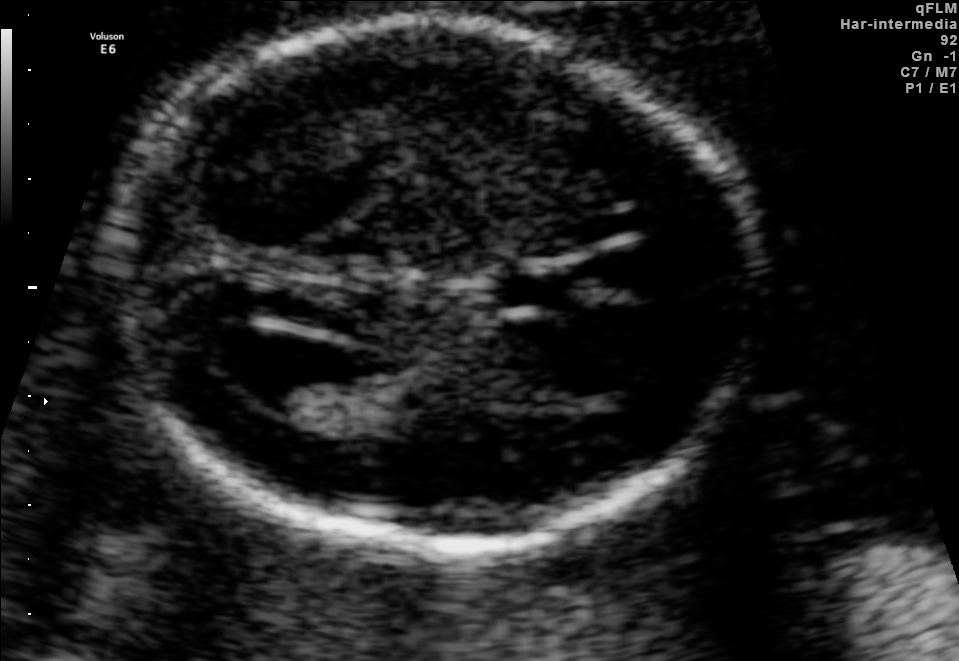
Fetal brain, trans-ventricular plane. Where is the fetal head?

Head bounding box: [91,9,778,566]